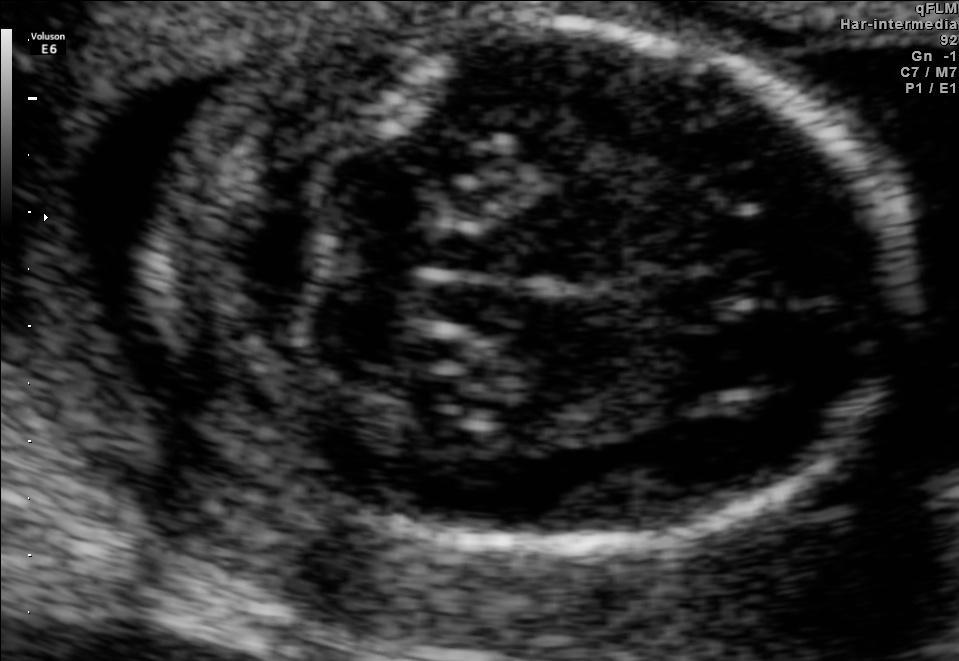
In this fetal brain, trans-cerebellum plane, give the bounding box of the cavum septum pellucidum.

[642,272,732,327]